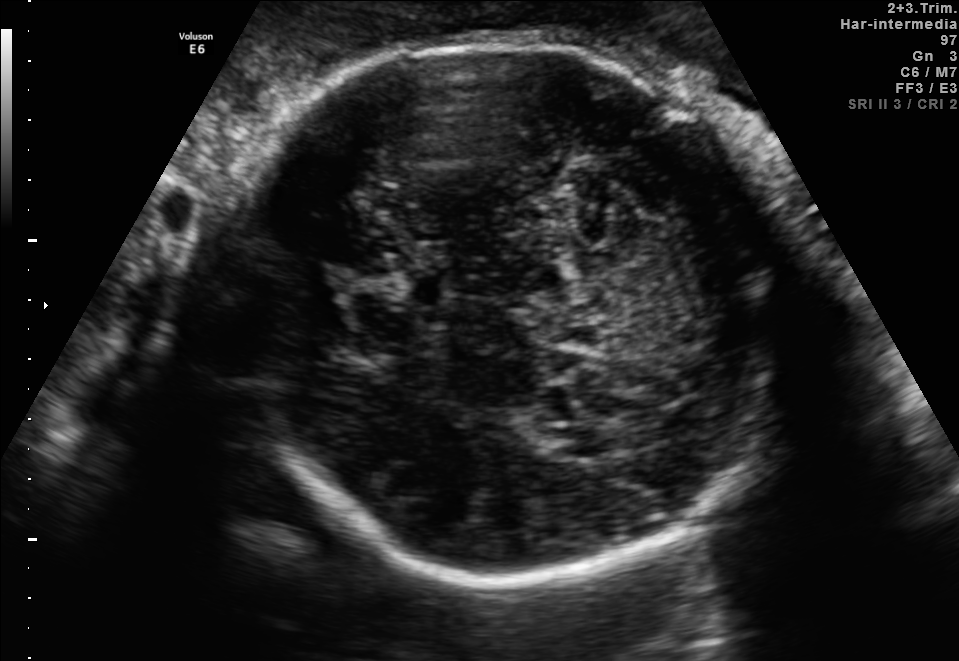
In this fetal brain, trans-thalamic plane, give bounding boxes for the head outline, cavum septum pellucidum (CSP), and lateral ventricle (LV), where visible.

Head: [218,31,765,570]